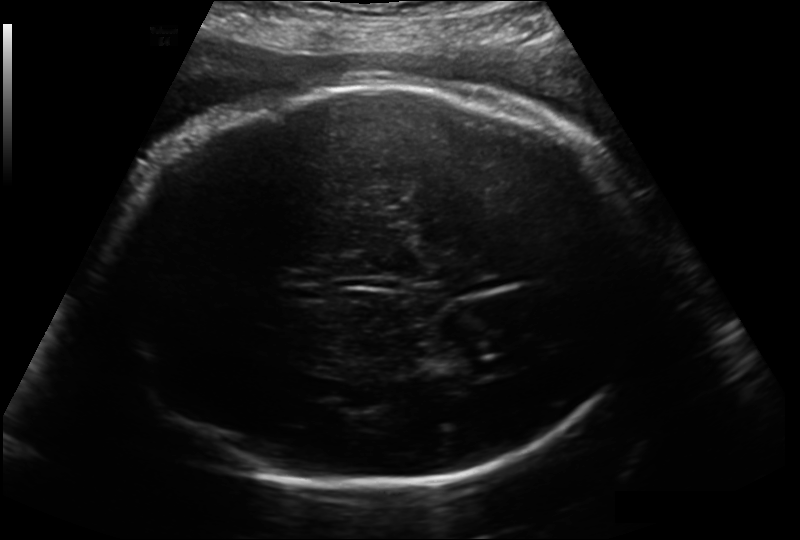
In this fetal head ultrasound, give bounding boxes for the head outline, cavum septum pellucidum (CSP), and lateral ventricle (LV), where visible. Image width: 171.3 mm.

Head: [101,83,647,489]